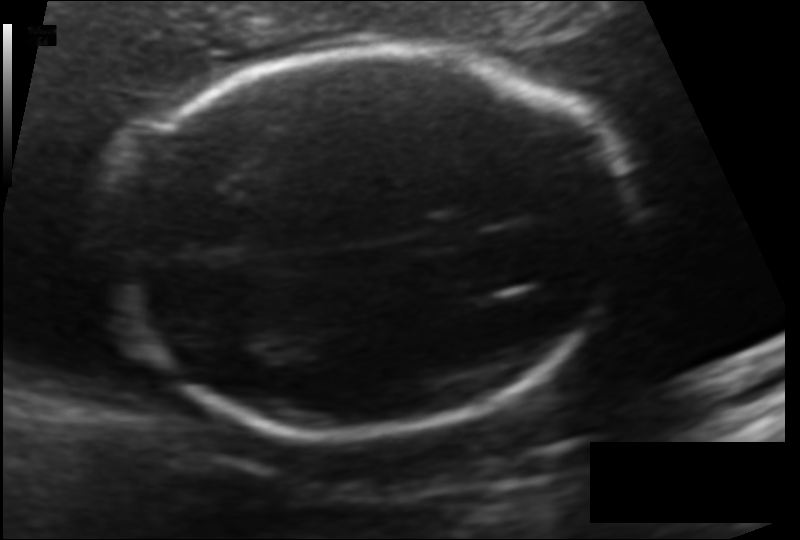
Fetal head ultrasound. Image width: 97.8 mm. Locate the fetal head and, if visible, the cavum septum pellucidum (CSP) and lateral ventricle (LV). Give bounding boxes as [x1,y1,x2,y2].

Head: [109,47,631,431]